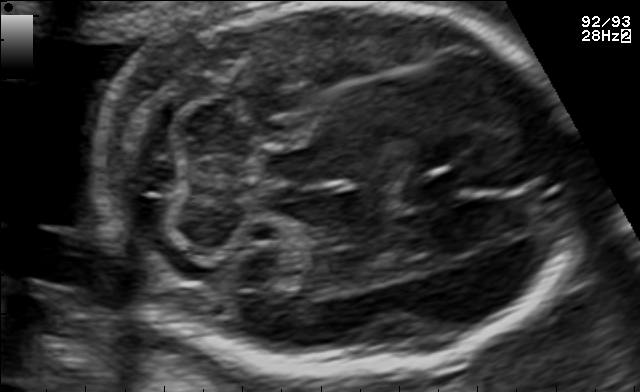
Fetal brain, trans-cerebellum plane. Where is the cavum septum pellucidum?

CSP bounding box: [412,161,476,208]